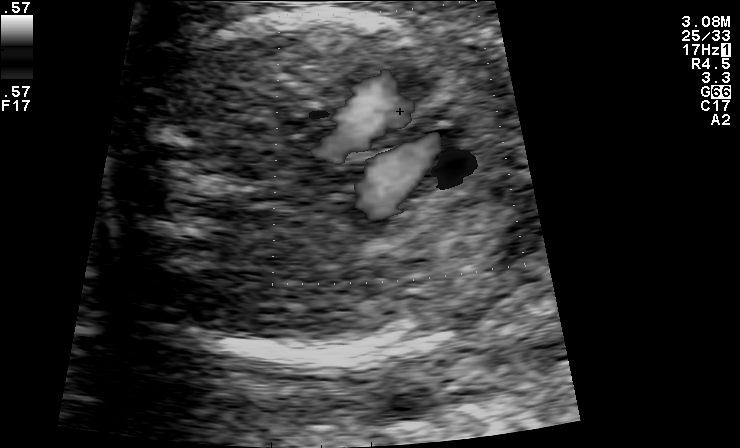
Which standard ultrasound plane is shown: fetal abdomen, fetal brain, fetal femur, fetal thorax, maternal cervix, or other? If it's fetal brain and one of the three standard brain planes (trans-thalamic, trans-cerebellum, trans-ventricular), name which.

Other